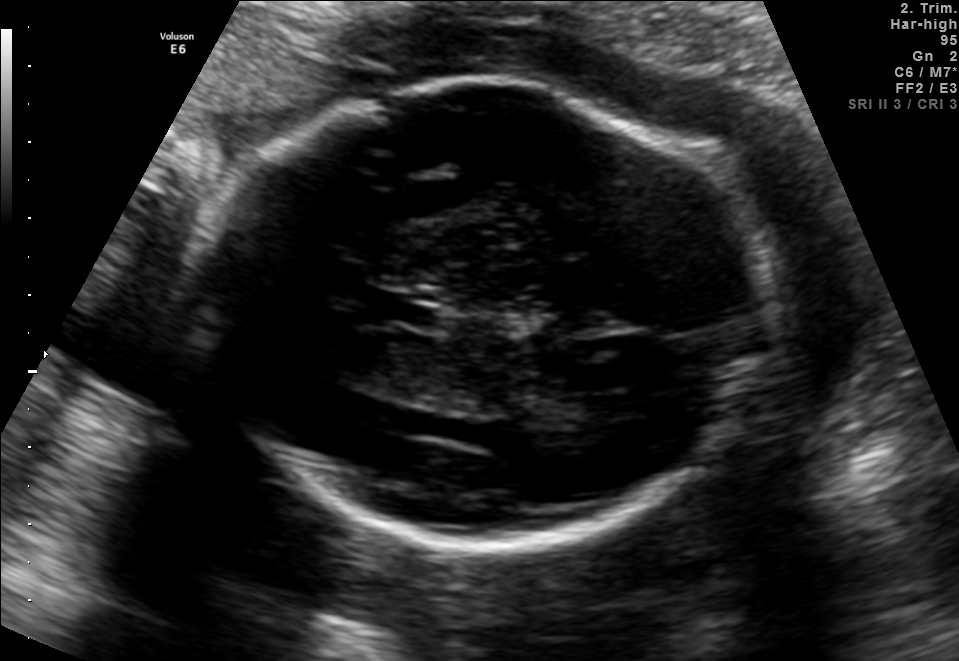
Fetal brain, trans-thalamic plane. Locate the lateral ventricle.

Lateral ventricle: [559,392,612,429]